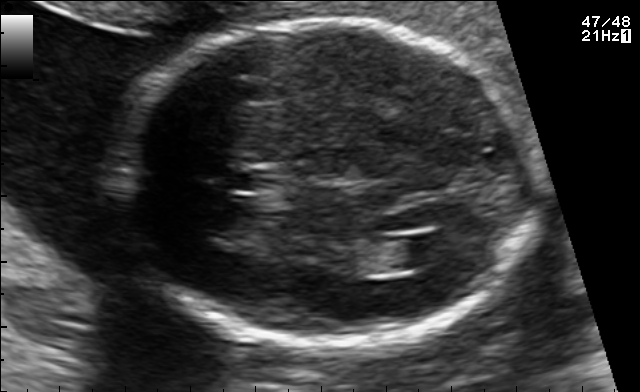
This is a 2D ultrasound frame. Does it show fetal abdomen, fetal brain, fetal femur, fetal thorax, maternal cervix, or other? If it's fetal brain and one of the three standard brain planes (trans-thalamic, trans-cerebellum, trans-ventricular), name which.

Fetal brain (trans-ventricular plane)